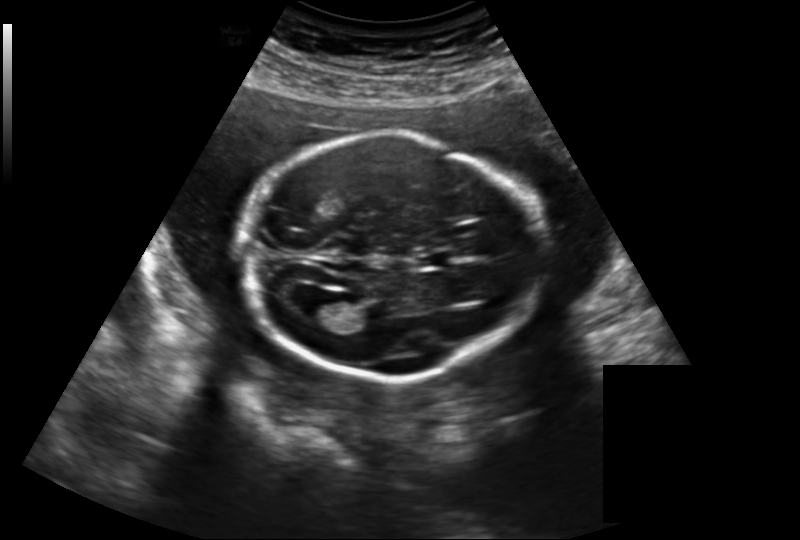
Fetal head ultrasound. Image width: 175.2 mm. Locate the cavum septum pellucidum.

CSP: [417,250,453,269]